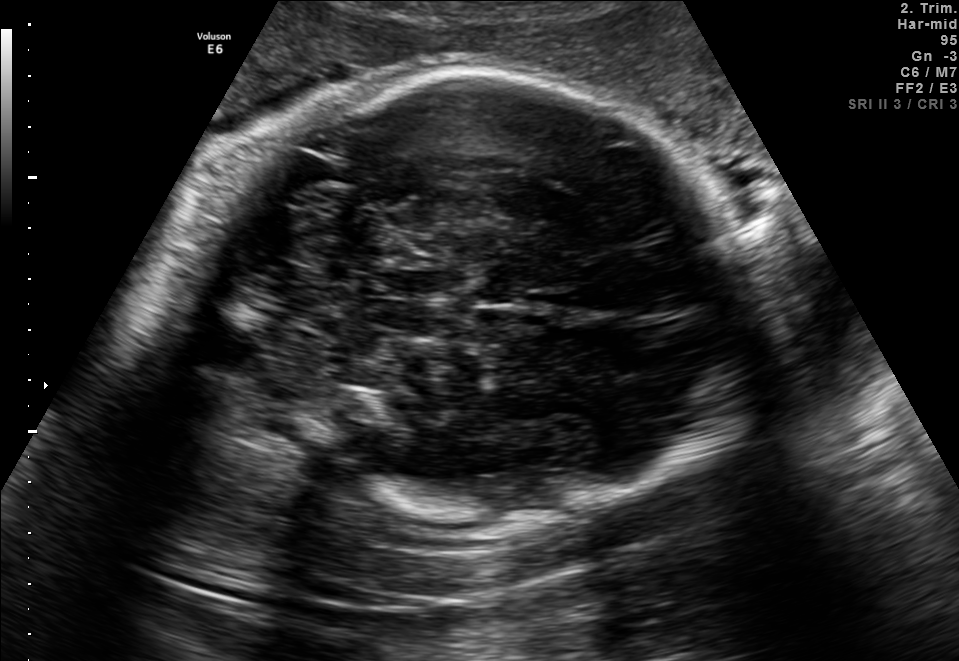
In this fetal brain, trans-thalamic plane, give bounding boxes for the head outline, cavum septum pellucidum (CSP), and lateral ventricle (LV), where visible.

Head: [218,67,755,528]